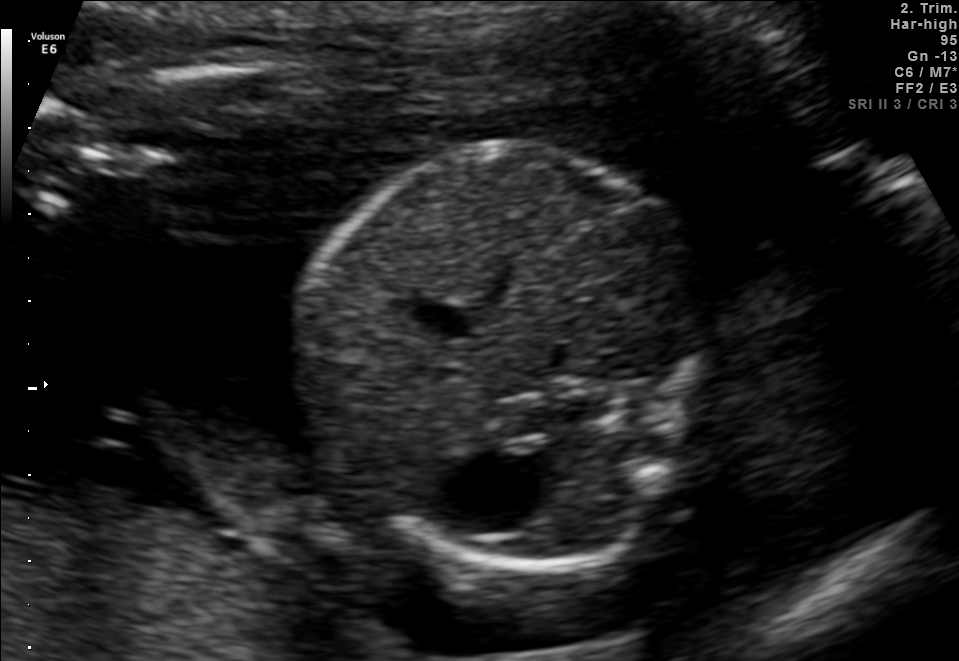
Classify this ultrasound image as one of these — fetal abdomen, fetal brain, fetal femur, fetal thorax, maternal cervix, or other. If it's fetal brain and one of the three standard brain planes (trans-thalamic, trans-cerebellum, trans-ventricular), name which.

Fetal abdomen